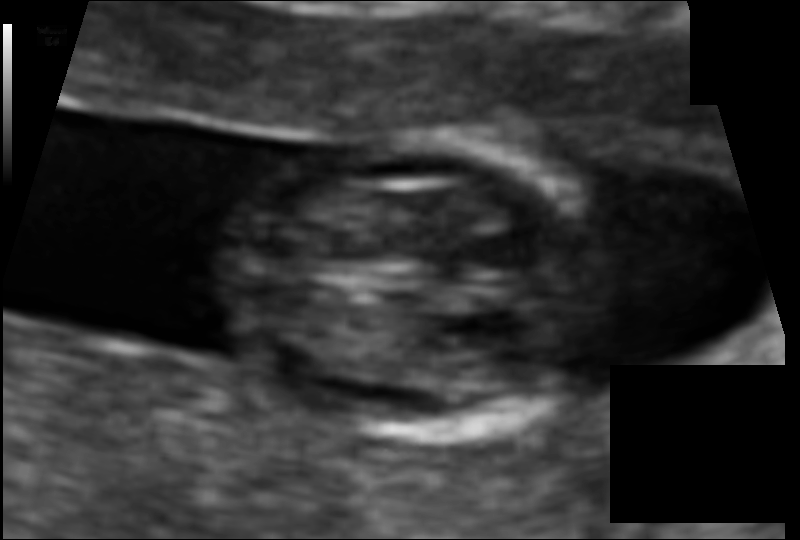
Fetal head ultrasound. Image width: 53.7 mm. Locate the fetal head and, if visible, the cavum septum pellucidum (CSP) and lateral ventricle (LV). Give bounding boxes as [x1,y1,x2,y2].

Head: [228,138,606,441]